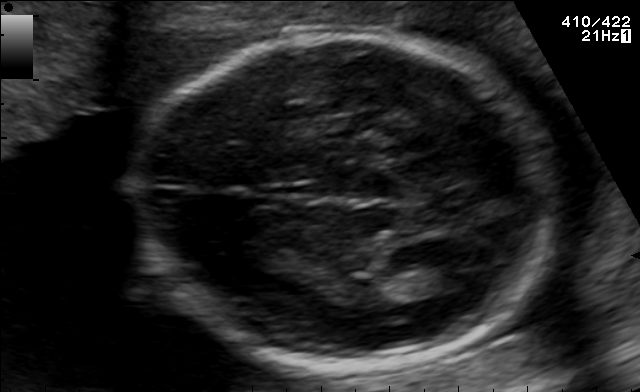
Fetal brain, trans-thalamic plane. Locate the fetal head.

Head: [130,34,559,366]